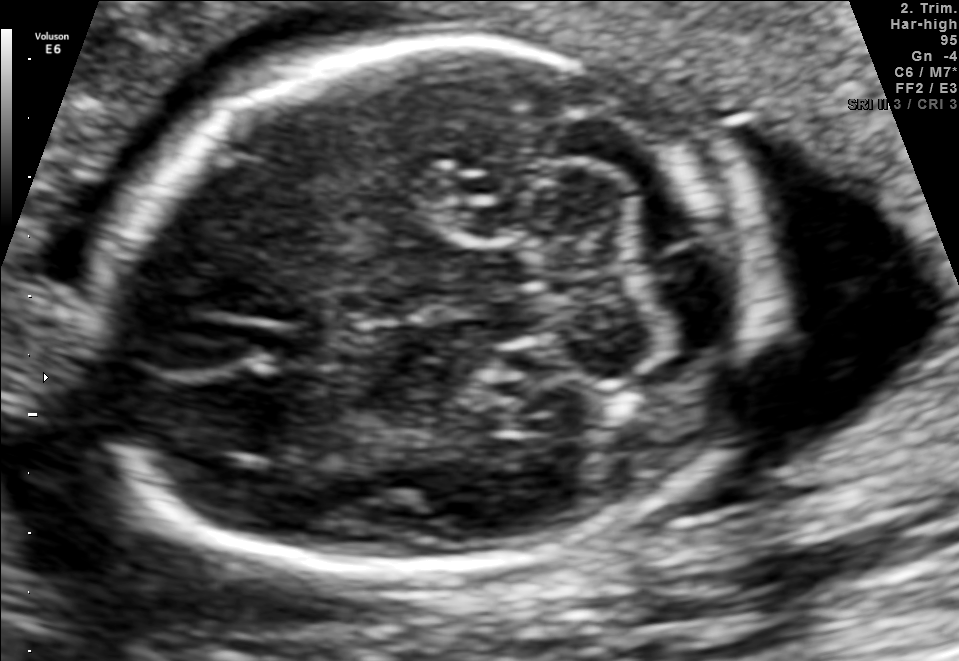
Fetal brain, trans-cerebellum plane. Give [x1,y1,x2,y2] bounding boxes for each visible structure among: fetal head, CSP, LV.

Head: [85,45,748,578]
CSP: [254,324,340,370]